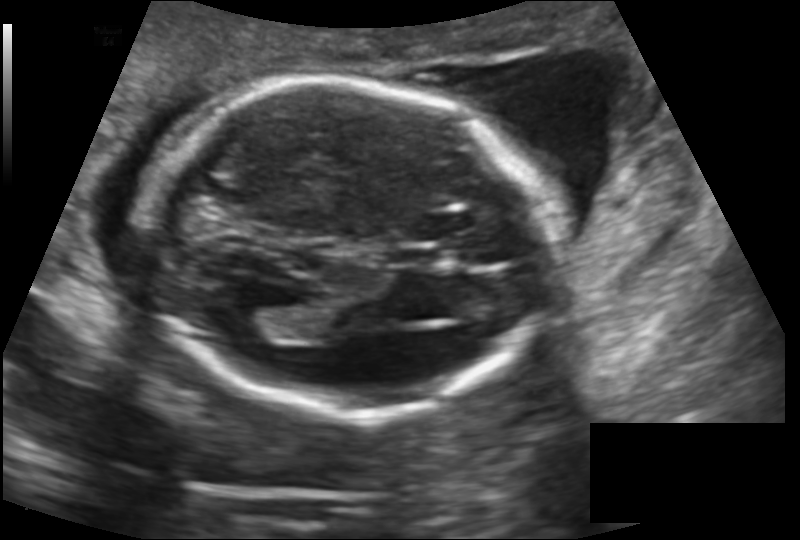
Estimate the fetal head circumference from this 2D ultrasound.

Head circumference: 175.0 mm (image width 116.4 mm).